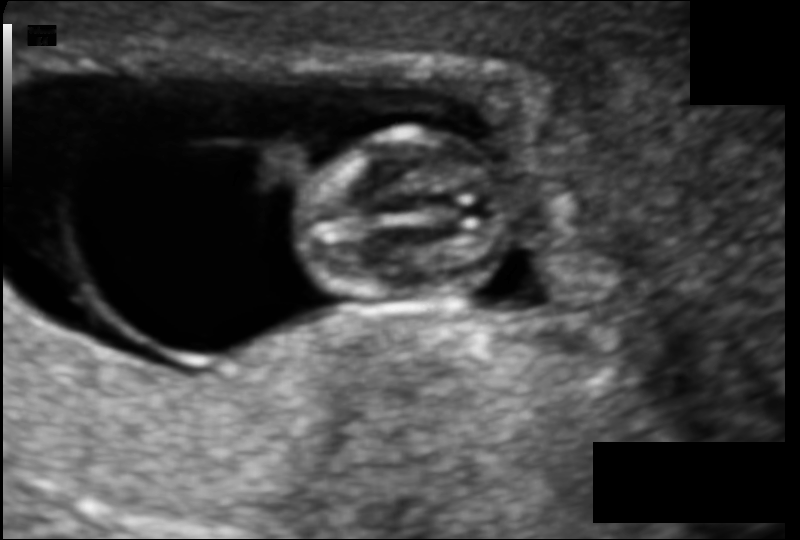
Measure the fetal head circumference shown in this ultrasound image. Image width: 71.7 mm.

Head circumference: 56.8 mm.